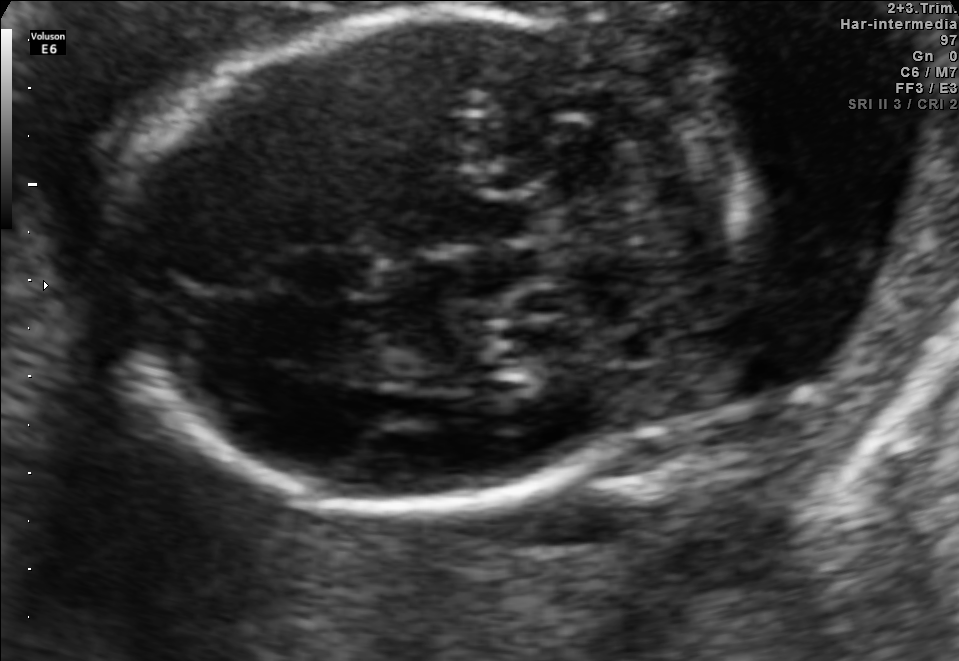
Fetal brain, trans-cerebellum plane. Give [x1,y1,x2,y2] bounding boxes for each visible structure among: fetal head, CSP, LV.

Head: [108,9,753,506]
CSP: [289,245,380,300]